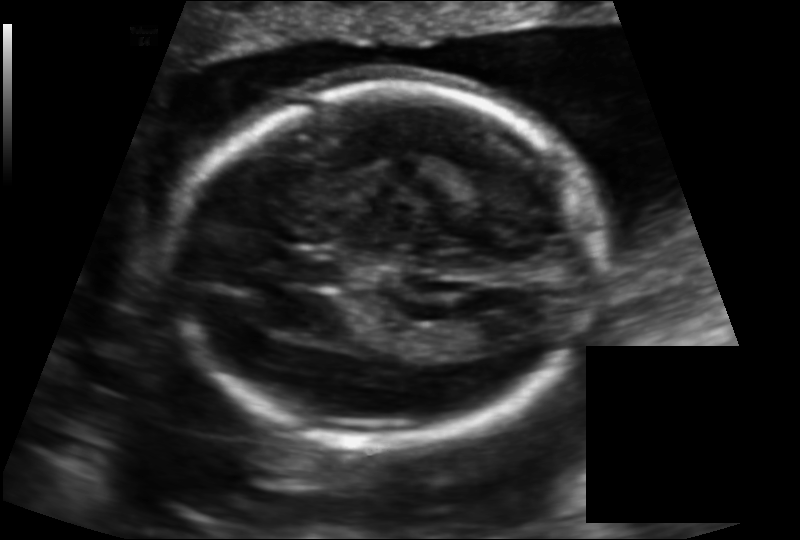
Fetal head ultrasound. Image width: 106.6 mm. Locate the fetal head and, if visible, the cavum septum pellucidum (CSP) and lateral ventricle (LV). Give bounding boxes as [x1,y1,x2,y2].

Head: [173,86,596,440]
CSP: [286,253,339,284]
Lateral ventricle: [453,313,518,357]